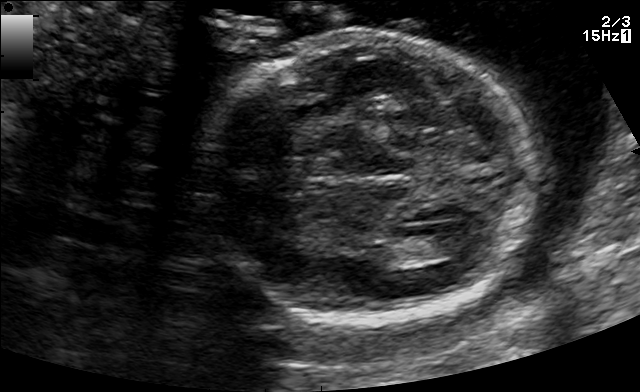
Fetal brain, trans-ventricular plane. Where is the lateral ventricle?

Lateral ventricle bounding box: [426,231,478,260]